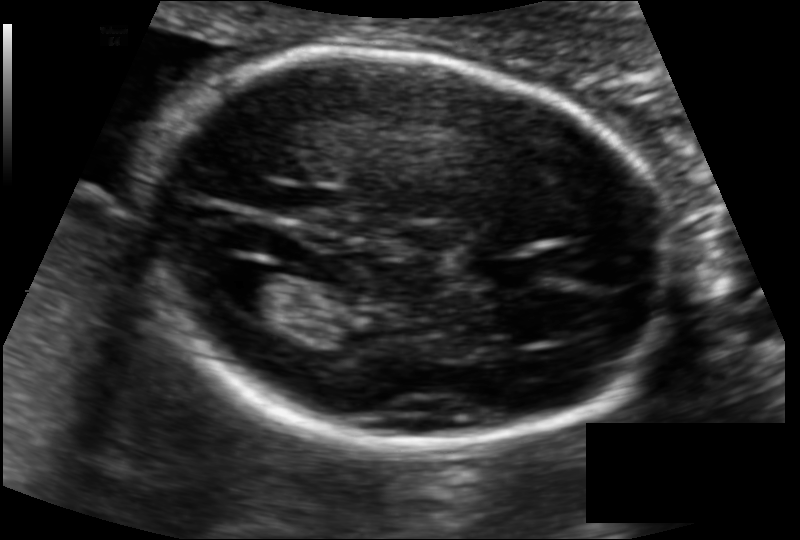
Fetal head ultrasound. Image width: 88.0 mm. Give [x1,y1,x2,y2] bounding boxes for each visible structure among: fetal head, CSP, LV.

Head: [137,55,678,451]
Lateral ventricle: [219,263,301,326]